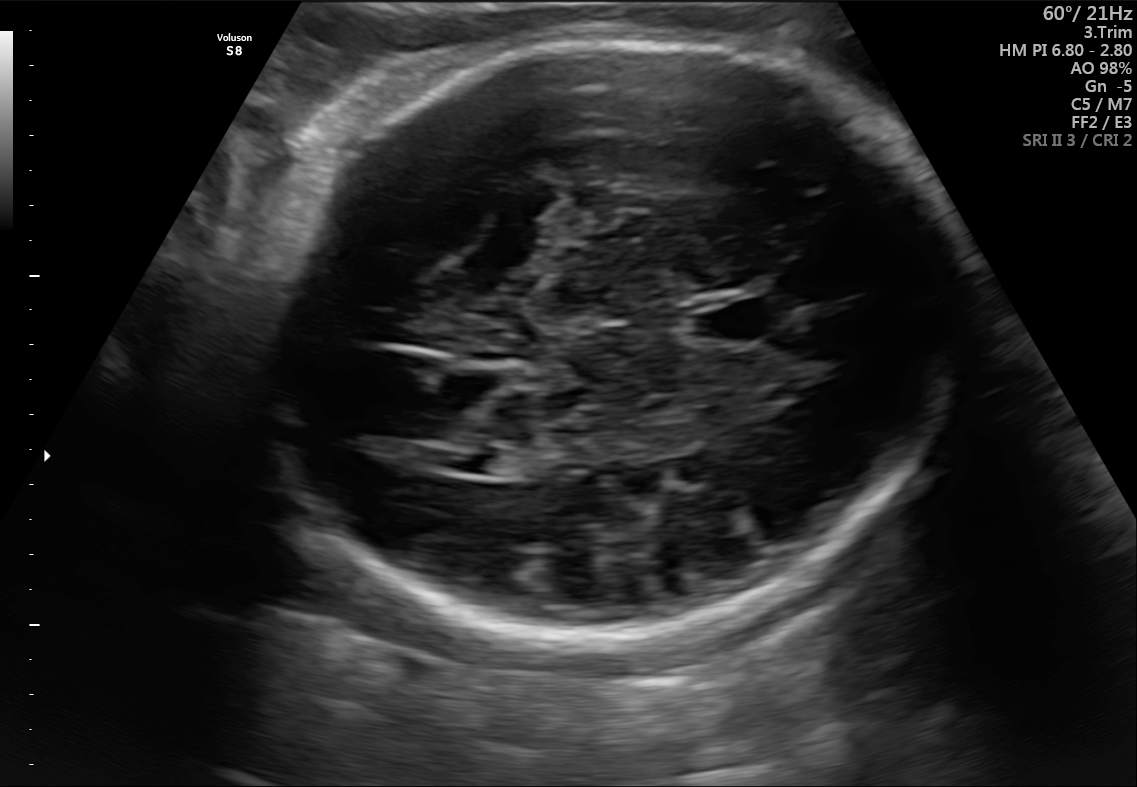
In this fetal brain, trans-ventricular plane, give the bounding box of the lateral ventricle.

[446,448,500,476]